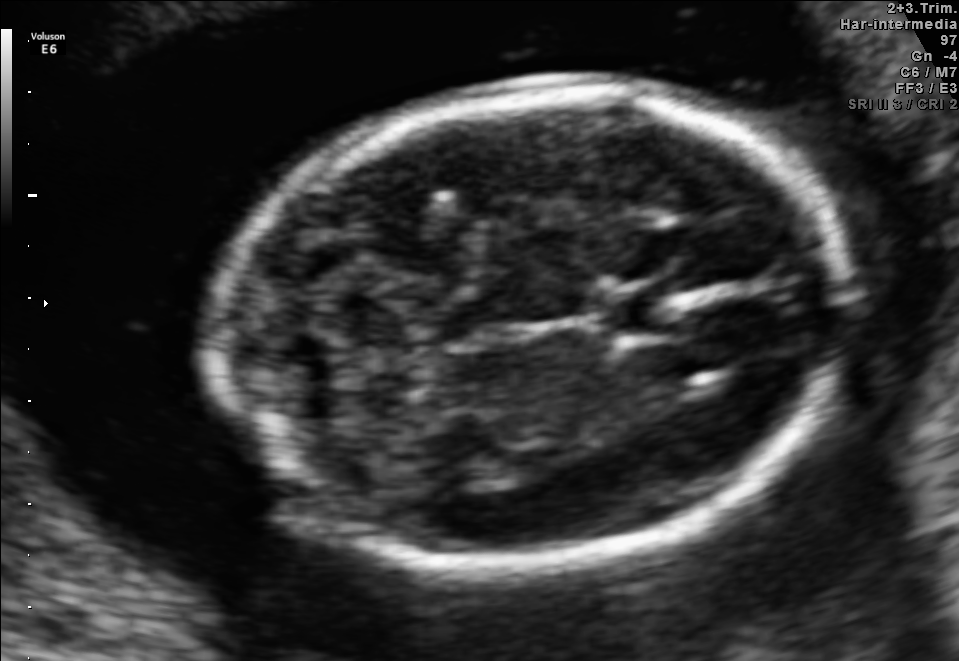
Fetal brain, trans-cerebellum plane. Where is the cavum septum pellucidum?

CSP bounding box: [596,281,682,344]